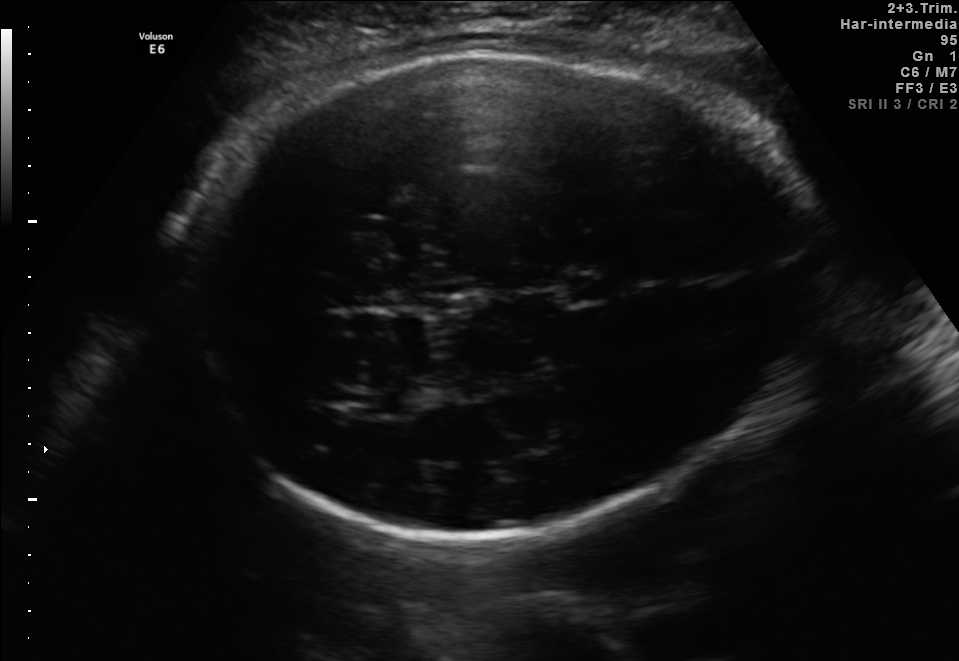
In this fetal brain, trans-thalamic plane, give the bounding box of the cavum septum pellucidum.

[566,274,611,304]